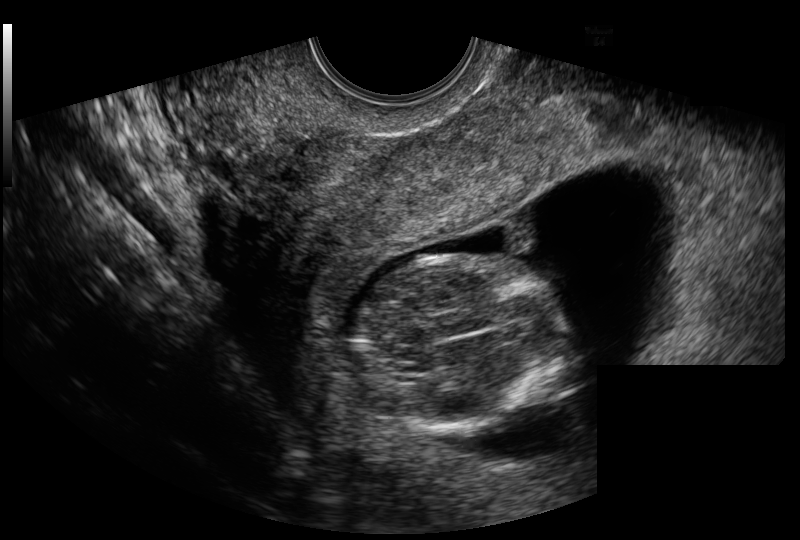
In this fetal head ultrasound, give bounding boxes for the head outline, cavum septum pellucidum (CSP), and lateral ventricle (LV), where visible. Image width: 103.2 mm.

Head: [356,256,569,433]